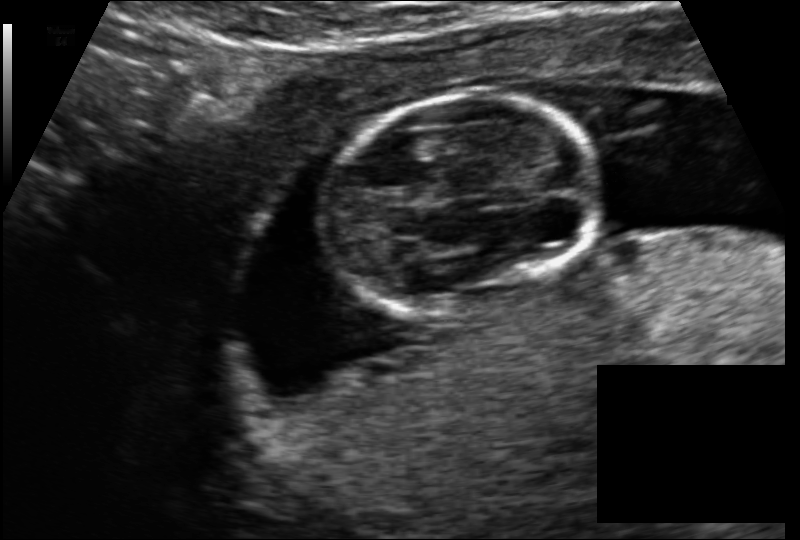
Fetal head ultrasound. Image width: 91.1 mm. Give [x1,y1,x2,y2] bounding boxes for each visible structure among: fetal head, CSP, LV.

Head: [324,95,596,313]